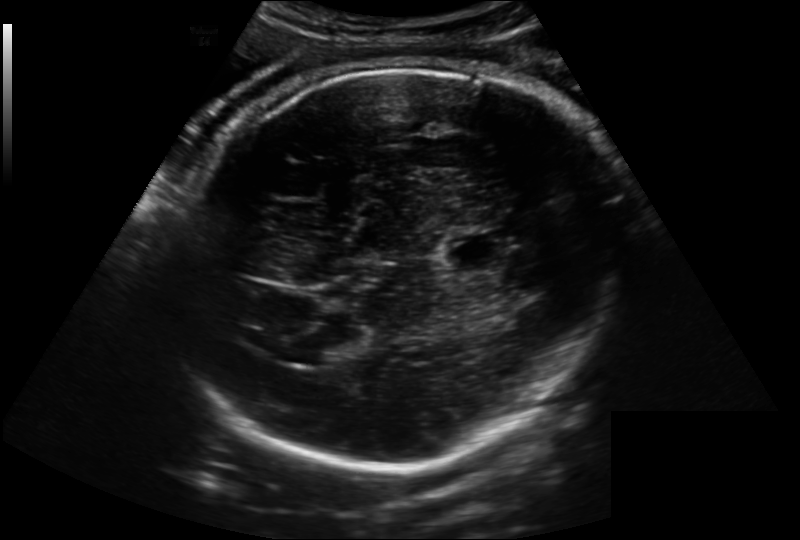
Fetal head ultrasound. Image width: 177.3 mm. Locate the cavum septum pellucidum.

CSP: [441,226,518,280]